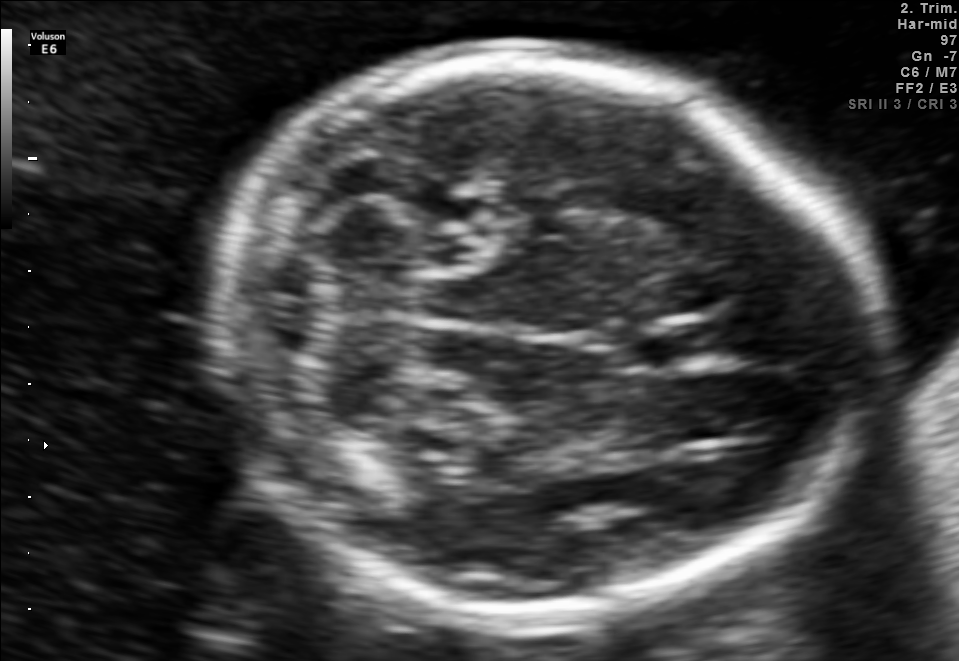
Fetal brain, trans-cerebellum plane. Locate the cavum septum pellucidum.

CSP: [621,310,732,374]